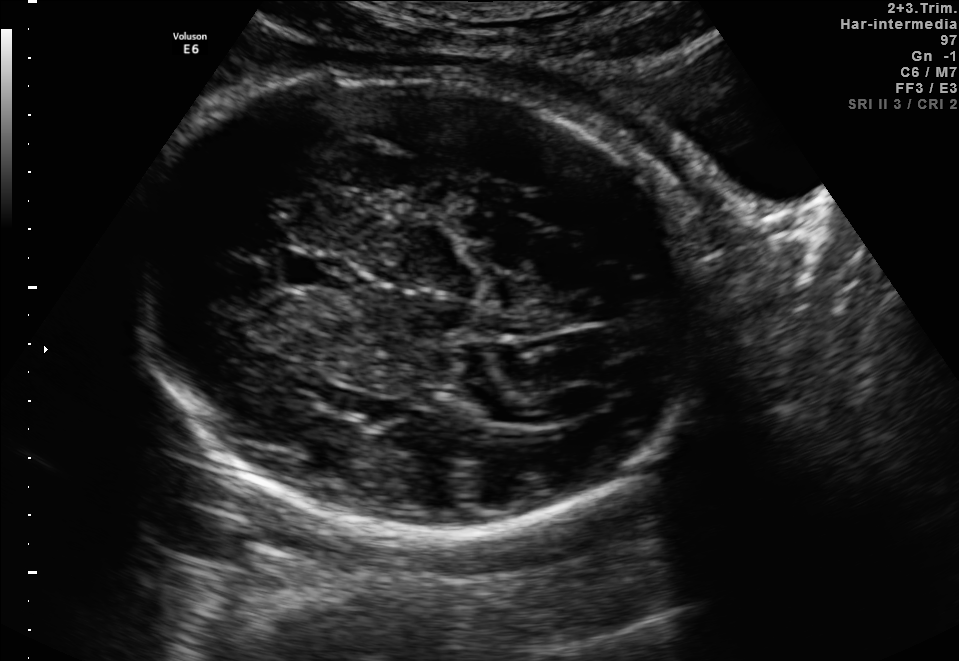
Fetal brain, trans-thalamic plane. Give [x1,y1,x2,y2] bounding boxes for each visible structure among: fetal head, CSP, LV.

Head: [122,60,701,535]
CSP: [280,253,345,289]
Lateral ventricle: [544,375,613,426]